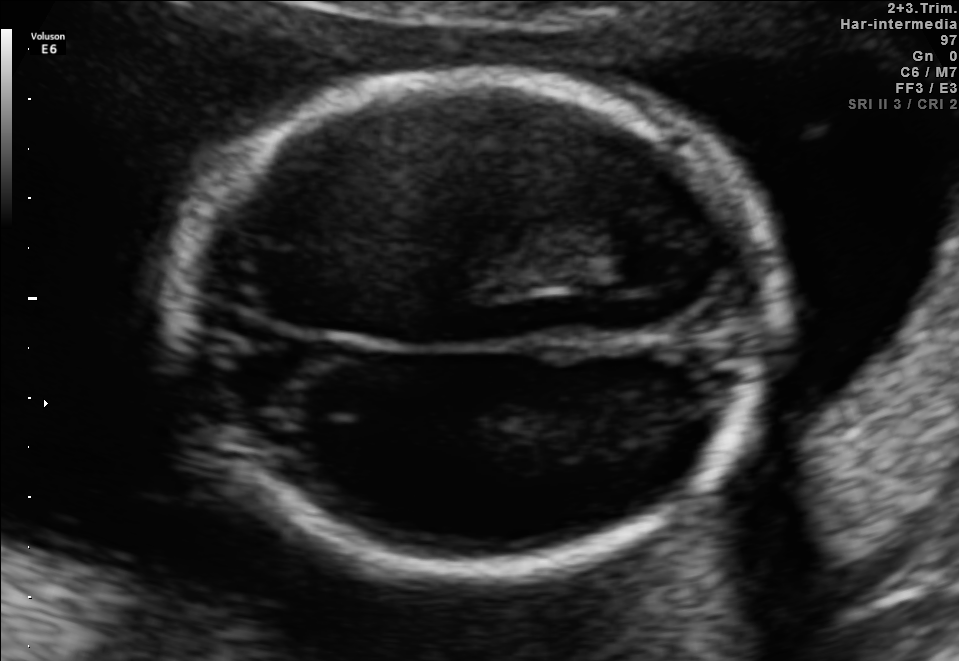
Fetal brain, trans-thalamic plane. Where is the fetal head?

Head bounding box: [175,79,780,574]